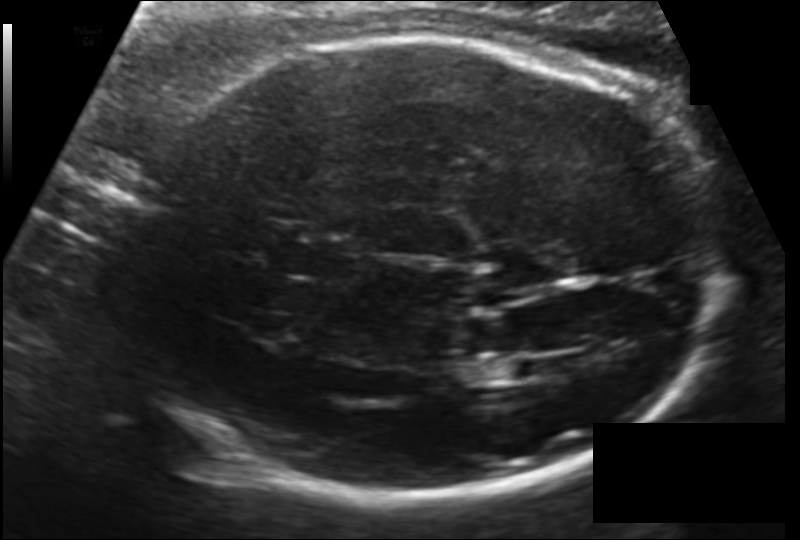
Fetal head ultrasound. Image width: 120.6 mm. Where is the fetal head?

Head bounding box: [122,38,723,501]